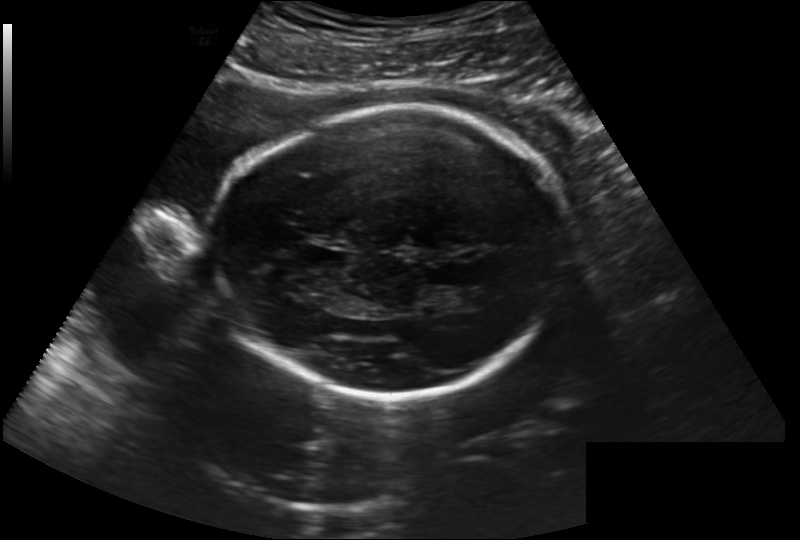
Fetal head ultrasound. Image width: 177.2 mm. Locate the fetal head and, if visible, the cavum septum pellucidum (CSP) and lateral ventricle (LV). Give bounding boxes as [x1,y1,x2,y2].

Head: [214,107,568,399]